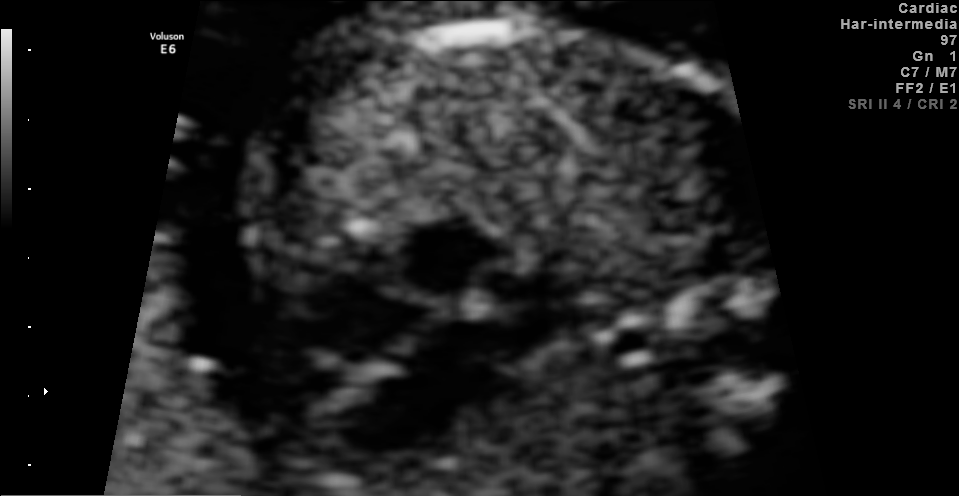
Identify the standard plane in this ultrasound image: fetal abdomen, fetal brain, fetal femur, fetal thorax, maternal cervix, or other. If it's fetal brain and one of the three standard brain planes (trans-thalamic, trans-cerebellum, trans-ventricular), name which.

Fetal thorax